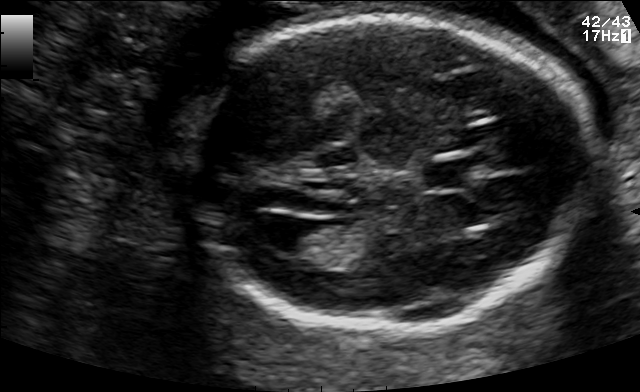
In this fetal brain, trans-ventricular plane, give bounding boxes for the head outline, cavum septum pellucidum (CSP), and lateral ventricle (LV), where visible.

Head: [173,14,605,337]
CSP: [423,151,504,192]
Lateral ventricle: [252,212,320,256]